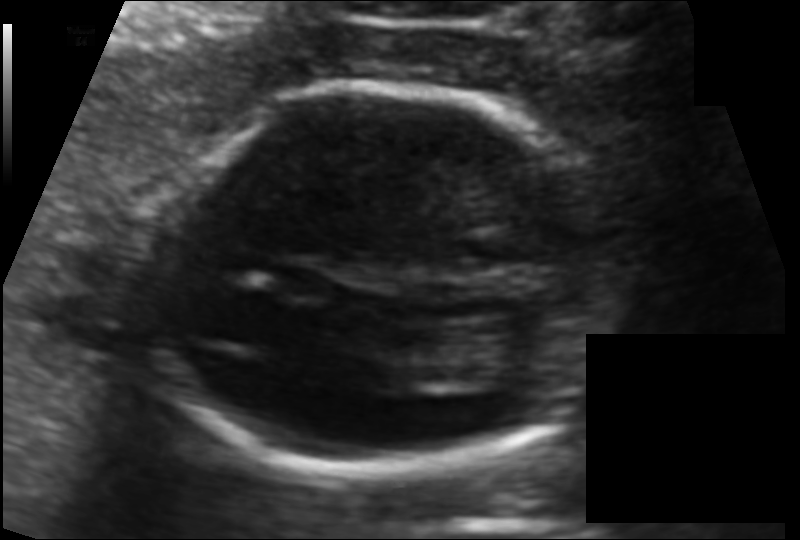
Measure the fetal head circumference shown in this ultrasound image. Image width: 80.1 mm.

Head circumference: 142.3 mm.